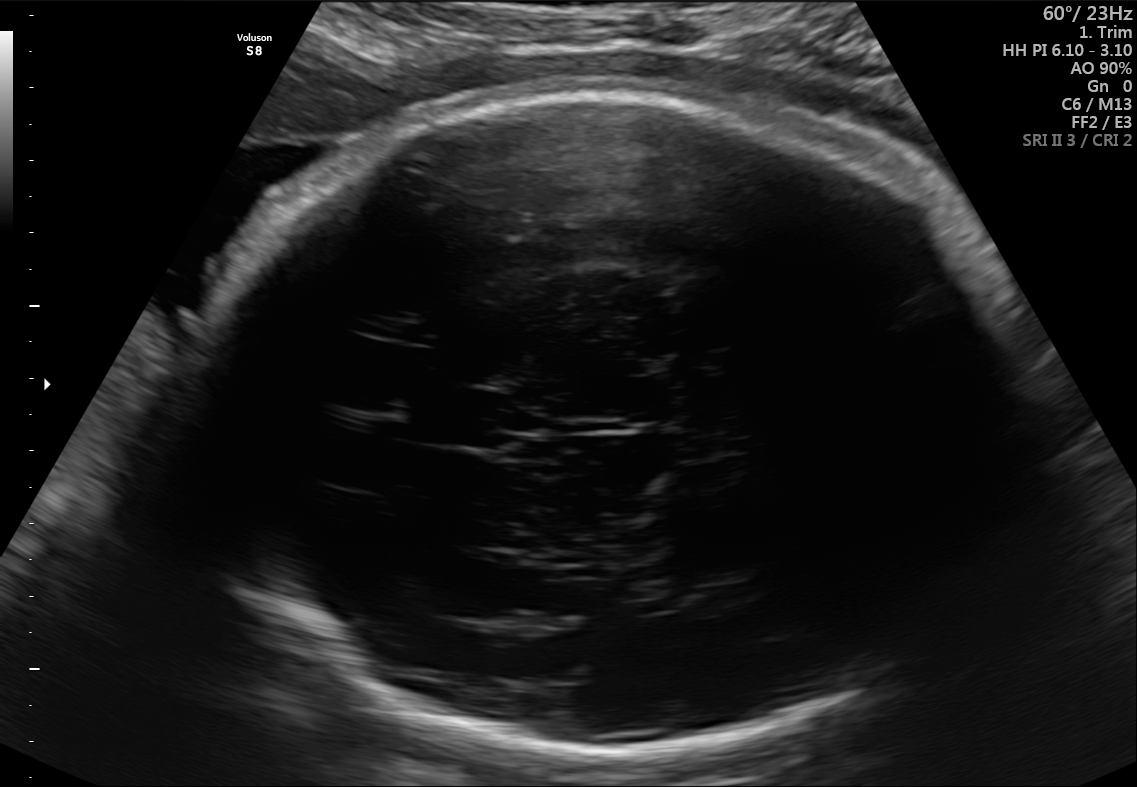
Which standard ultrasound plane is shown: fetal abdomen, fetal brain, fetal femur, fetal thorax, maternal cervix, or other? If it's fetal brain and one of the three standard brain planes (trans-thalamic, trans-cerebellum, trans-ventricular), name which.

Fetal brain (trans-thalamic plane)